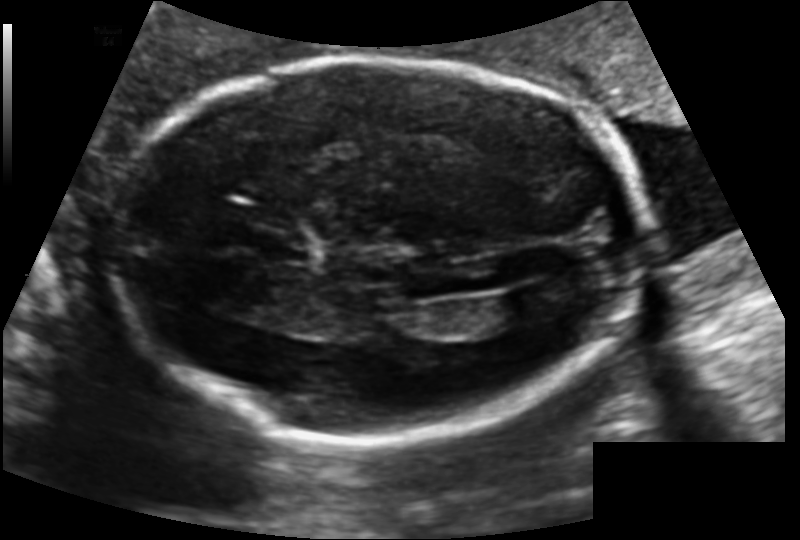
Estimate the fetal head circumference from this 2D ultrasound. Image width: 105.0 mm.

Head circumference: 198.7 mm.